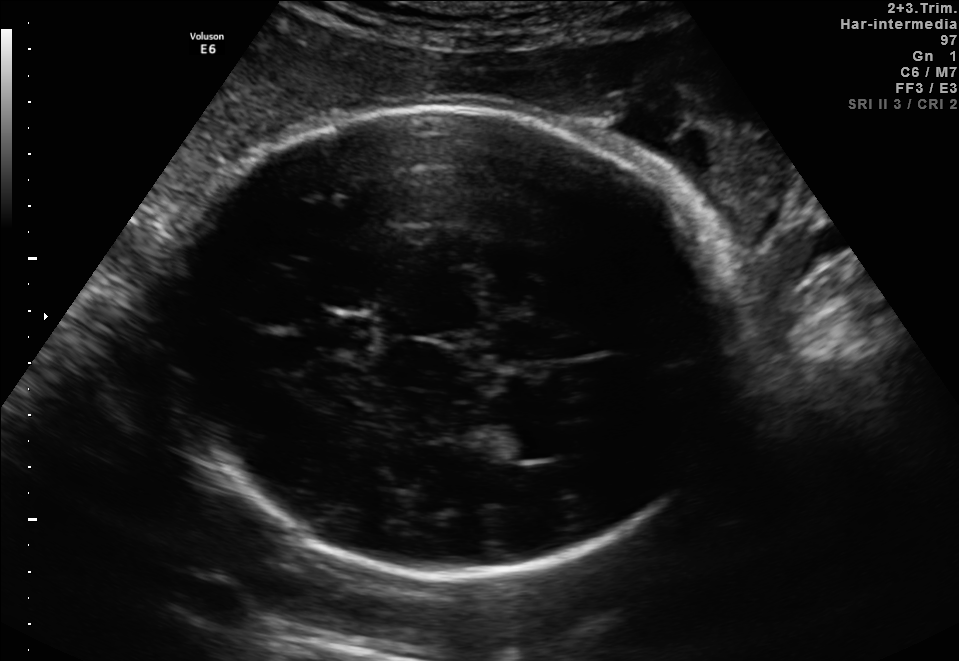
In this fetal brain, trans-thalamic plane, give the bounding box of the cavum septum pellucidum.

[315,314,374,349]